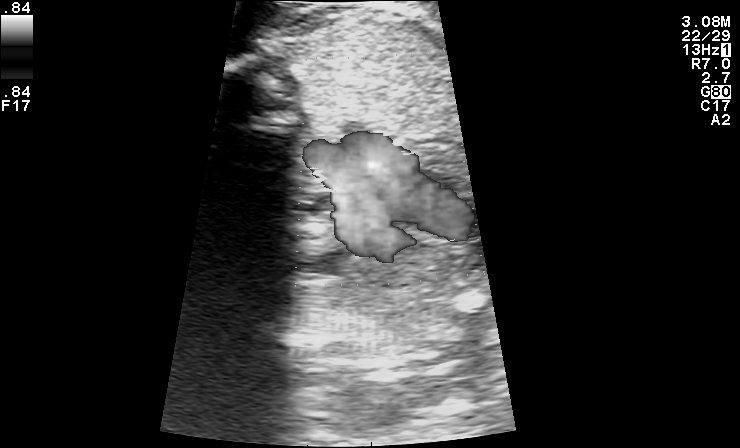
Identify the standard plane in this ultrasound image: fetal abdomen, fetal brain, fetal femur, fetal thorax, maternal cervix, or other. If it's fetal brain and one of the three standard brain planes (trans-thalamic, trans-cerebellum, trans-ventricular), name which.

Other